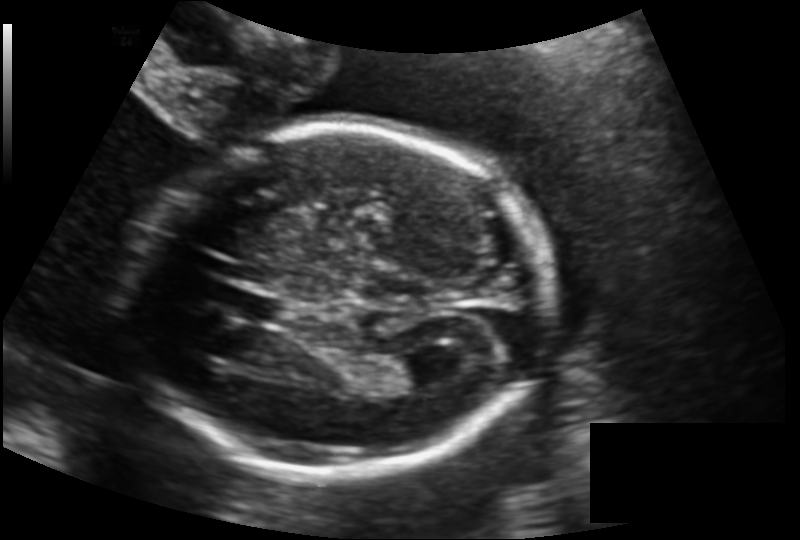
Fetal head ultrasound. Image width: 117.2 mm. Locate the fetal head and, if visible, the cavum septum pellucidum (CSP) and lateral ventricle (LV). Give bounding boxes as [x1,y1,x2,y2].

Head: [134,125,547,474]
CSP: [225,284,291,330]
Lateral ventricle: [385,350,446,390]